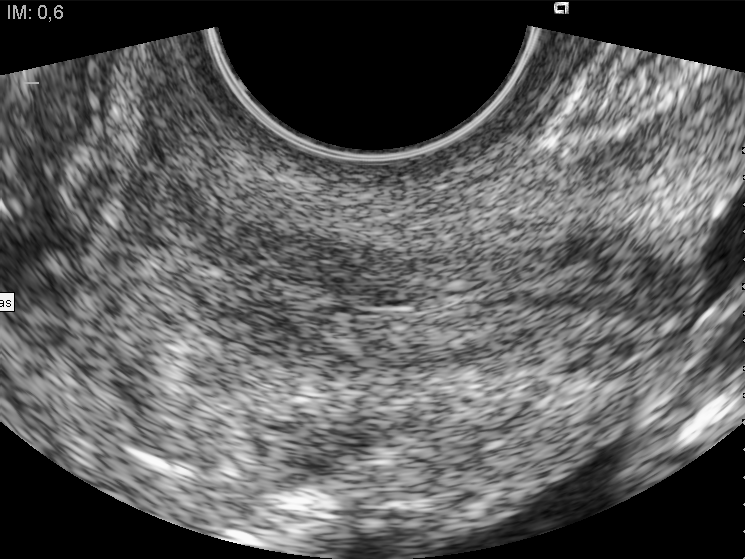
This is a 2D ultrasound frame. Does it show fetal abdomen, fetal brain, fetal femur, fetal thorax, maternal cervix, or other? If it's fetal brain and one of the three standard brain planes (trans-thalamic, trans-cerebellum, trans-ventricular), name which.

Maternal cervix